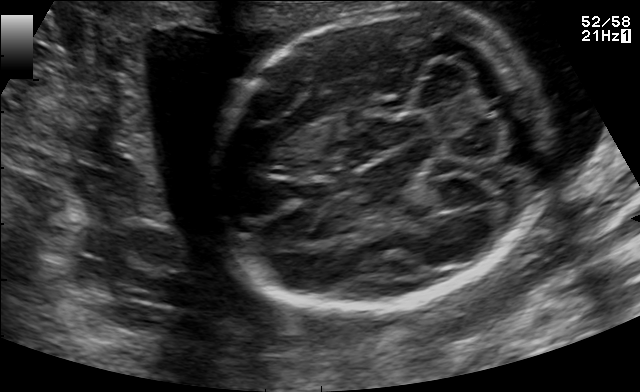
Fetal brain, trans-cerebellum plane. Give [x1,y1,x2,y2] bounding boxes for each visible structure among: fetal head, CSP, LV.

Head: [220,9,537,311]
CSP: [291,175,340,211]